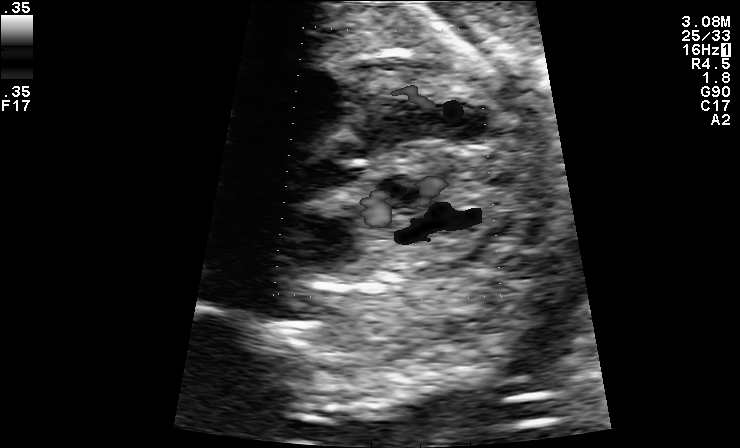
Which standard ultrasound plane is shown: fetal abdomen, fetal brain, fetal femur, fetal thorax, maternal cervix, or other? If it's fetal brain and one of the three standard brain planes (trans-thalamic, trans-cerebellum, trans-ventricular), name which.

Other